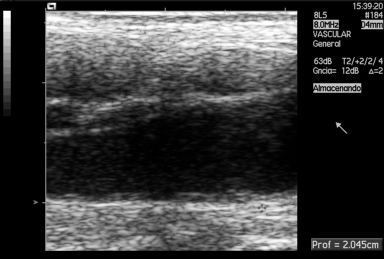
This is a 2D ultrasound frame. Does it show fetal abdomen, fetal brain, fetal femur, fetal thorax, maternal cervix, or other? If it's fetal brain and one of the three standard brain planes (trans-thalamic, trans-cerebellum, trans-ventricular), name which.

Other